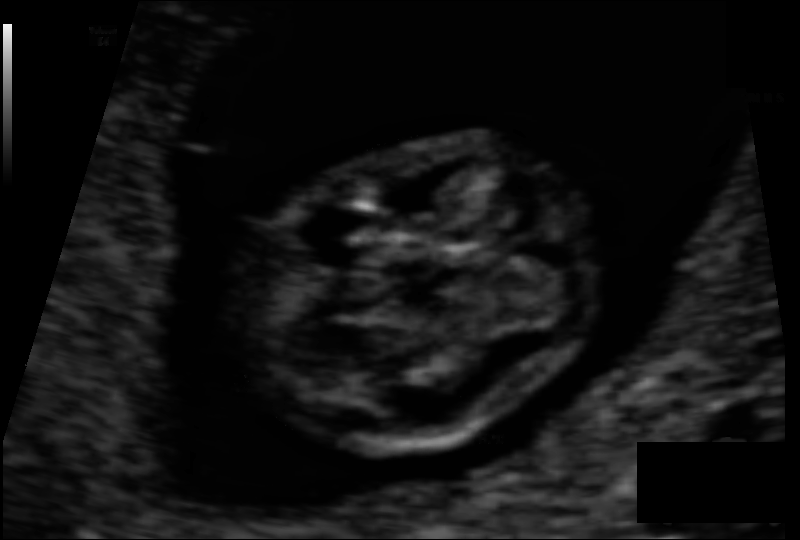
Measure the fetal head circumference shown in this ultrasound image. Image width: 48.2 mm.

Head circumference: 65.0 mm.